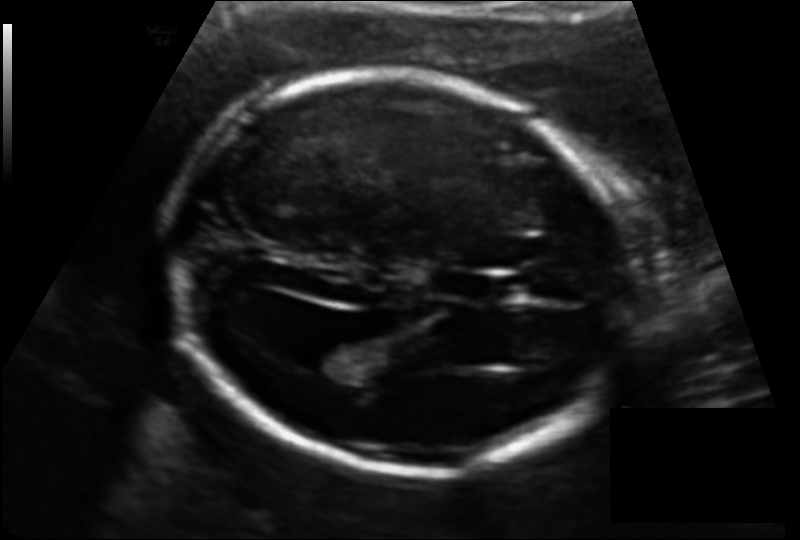
Fetal head ultrasound. Image width: 104.7 mm. Where is the cavum septum pellucidum?

CSP bounding box: [436,267,508,304]